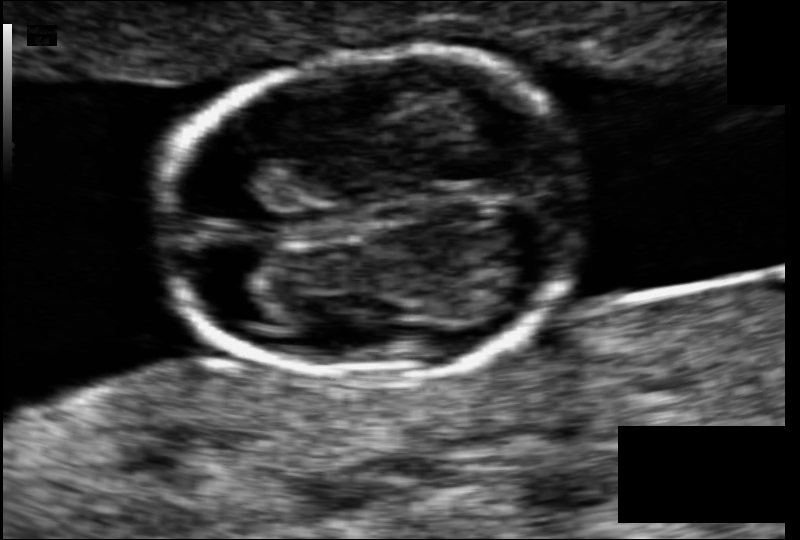
From this fetal ultrasound, estimate the head circumference (image width 50.6 mm).

Head circumference: 77.2 mm.